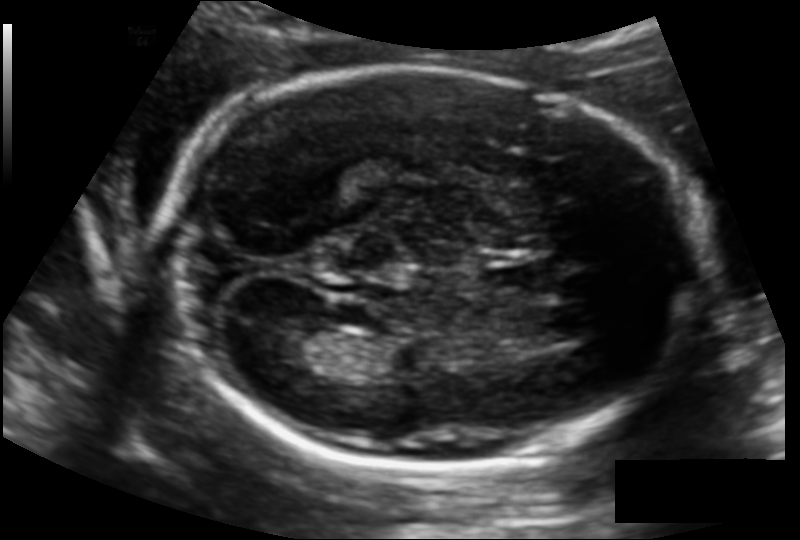
In this fetal head ultrasound, give bounding boxes for the head outline, cavum septum pellucidum (CSP), and lateral ventricle (LV), where visible. Image width: 103.6 mm.

Head: [162,69,693,465]
CSP: [482,255,557,299]
Lateral ventricle: [271,325,338,371]